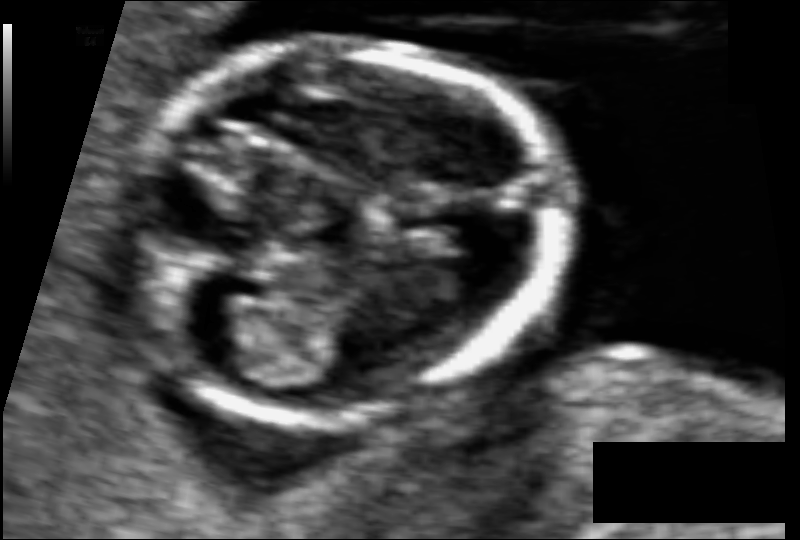
Fetal head ultrasound. Image width: 47.6 mm. Locate the fetal head.

Head: [118,44,551,421]